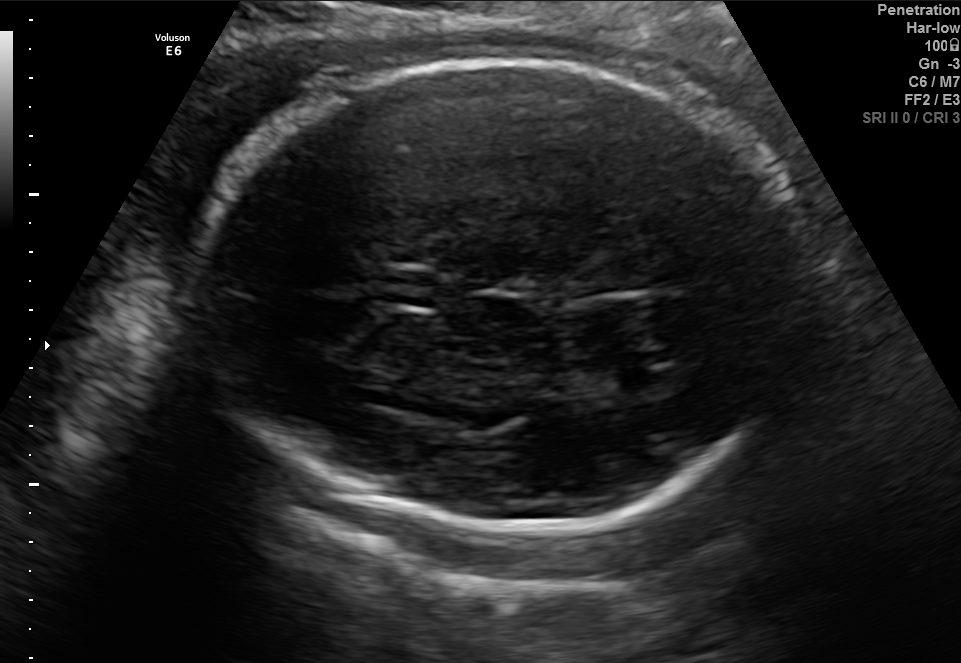
In this fetal brain, trans-thalamic plane, give bounding boxes for the head outline, cavum septum pellucidum (CSP), and lateral ventricle (LV), where visible.

Head: [192,59,821,532]